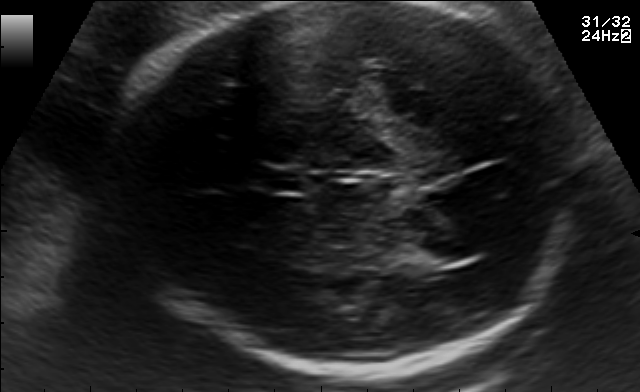
In this fetal brain, trans-thalamic plane, give bounding boxes for the head outline, cavum septum pellucidum (CSP), and lateral ventricle (LV), where visible.

Head: [118,2,593,375]
CSP: [267,168,307,192]
Lateral ventricle: [409,227,485,275]